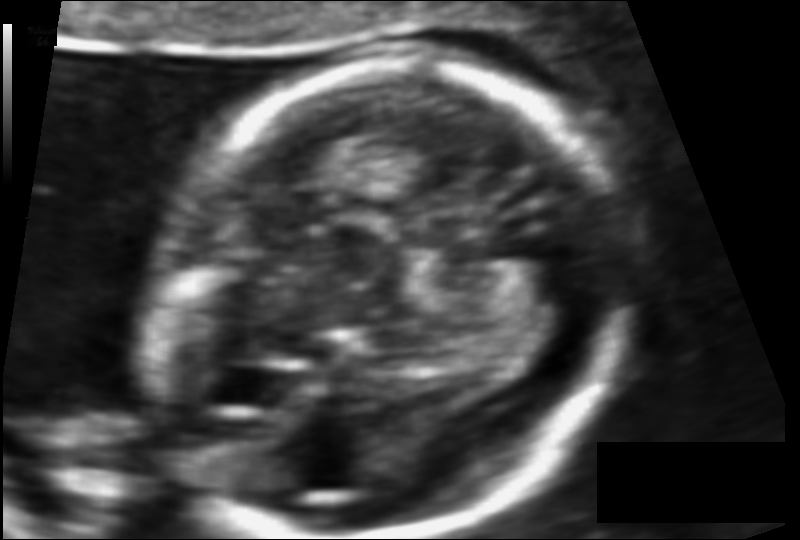
Fetal head ultrasound. Image width: 66.0 mm. Locate the fetal head.

Head: [143,65,626,536]